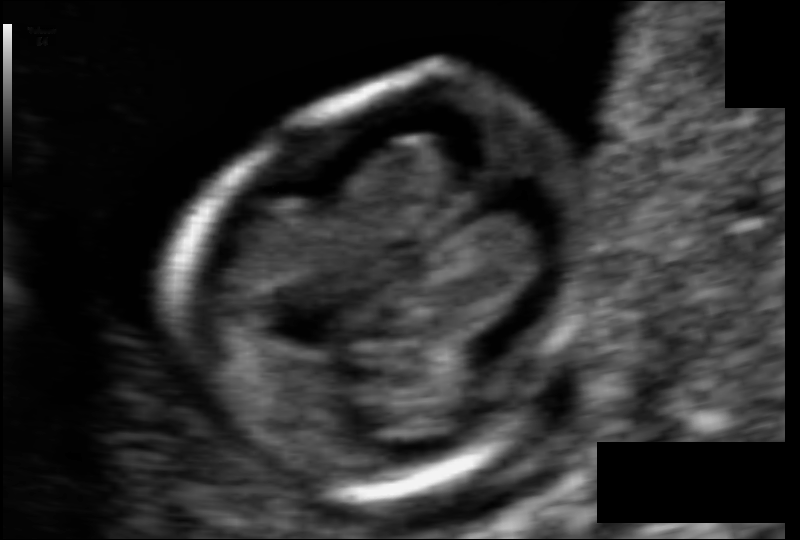
Fetal head ultrasound. Image width: 44.1 mm. Where is the fetal head?

Head bounding box: [180,79,601,490]